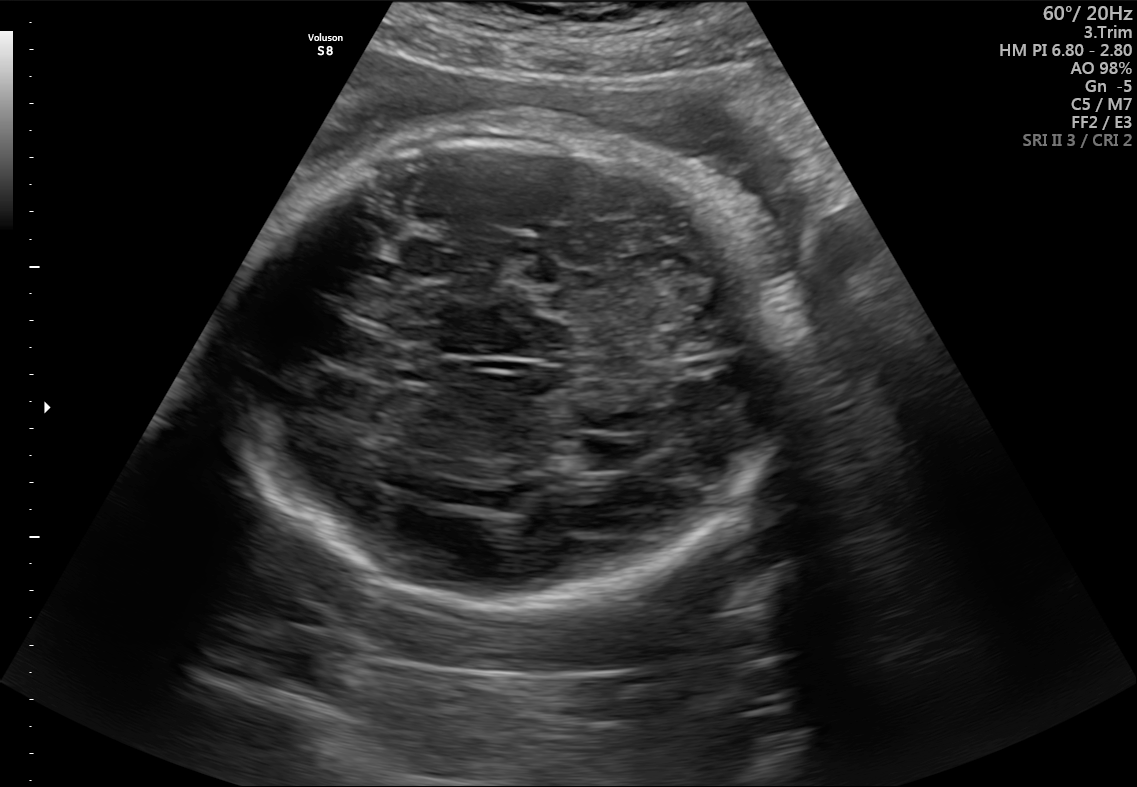
Identify the standard plane in this ultrasound image: fetal abdomen, fetal brain, fetal femur, fetal thorax, maternal cervix, or other. If it's fetal brain and one of the three standard brain planes (trans-thalamic, trans-cerebellum, trans-ventricular), name which.

Fetal brain (trans-thalamic plane)